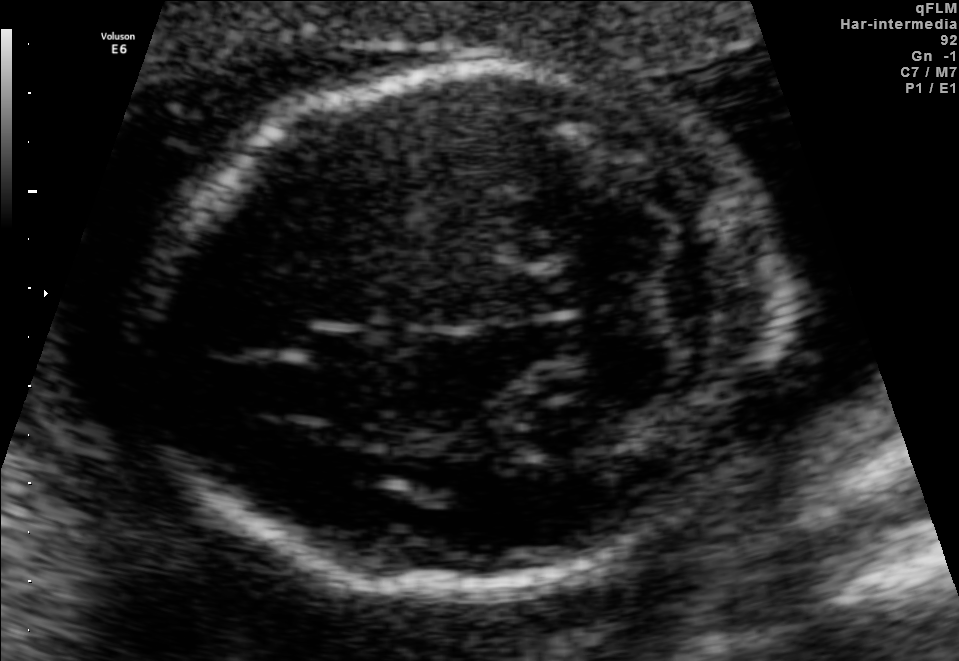
In this fetal brain, trans-cerebellum plane, give the bounding box of the fetal head.

[140,66,781,585]